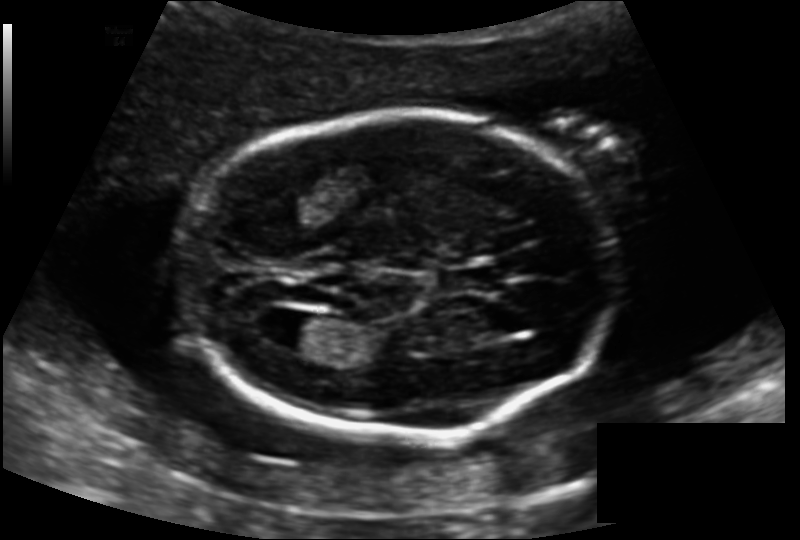
Fetal head ultrasound. Image width: 111.5 mm. Where is the lateral ventricle?

Lateral ventricle bounding box: [267,311,331,355]